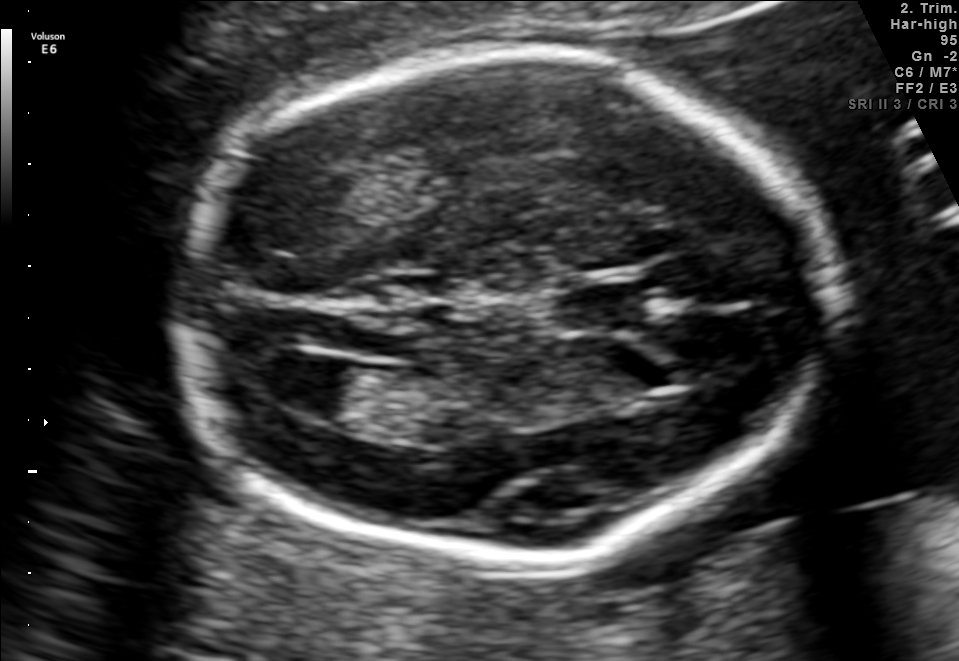
Fetal brain, trans-ventricular plane. Locate the cavum septum pellucidum.

CSP: [543,279,674,333]